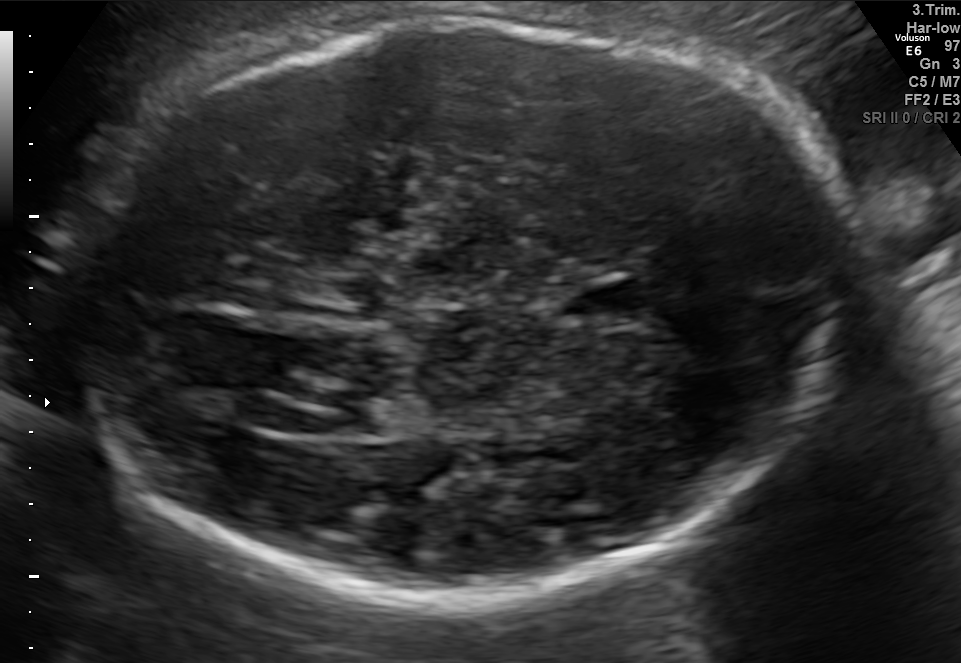
In this fetal brain, trans-ventricular plane, give the bounding box of the fetal head.

[54,11,867,618]